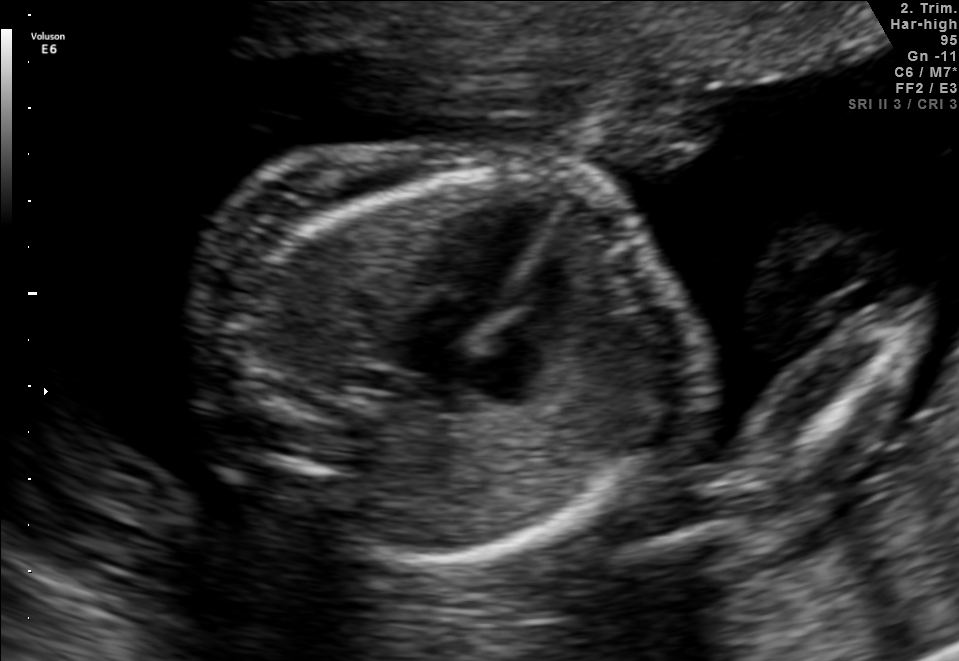
Classify this ultrasound image as one of these — fetal abdomen, fetal brain, fetal femur, fetal thorax, maternal cervix, or other. If it's fetal brain and one of the three standard brain planes (trans-thalamic, trans-cerebellum, trans-ventricular), name which.

Fetal thorax